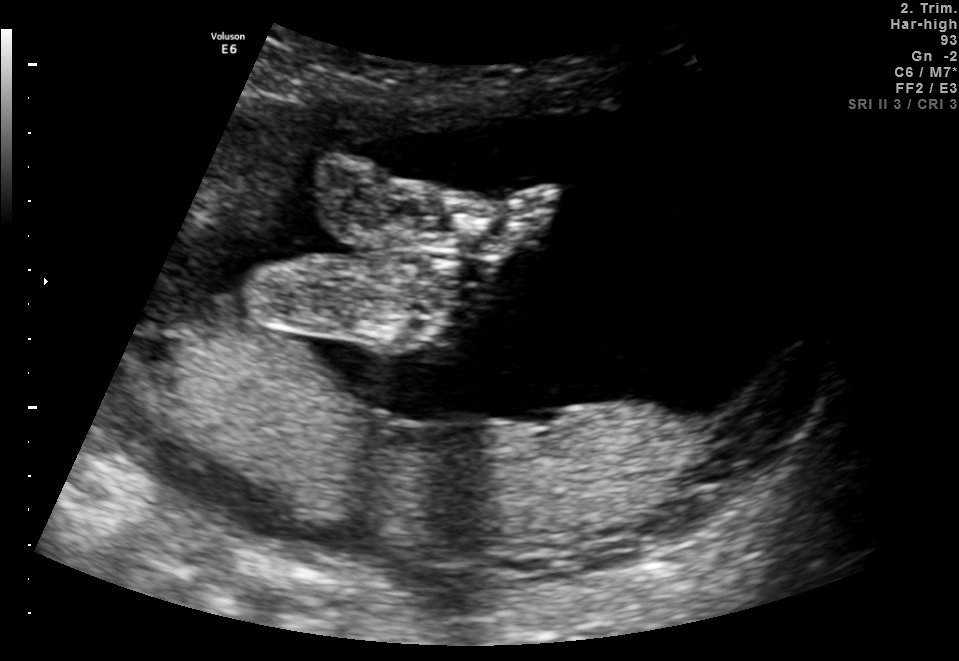
Identify the standard plane in this ultrasound image: fetal abdomen, fetal brain, fetal femur, fetal thorax, maternal cervix, or other. If it's fetal brain and one of the three standard brain planes (trans-thalamic, trans-cerebellum, trans-ventricular), name which.

Other